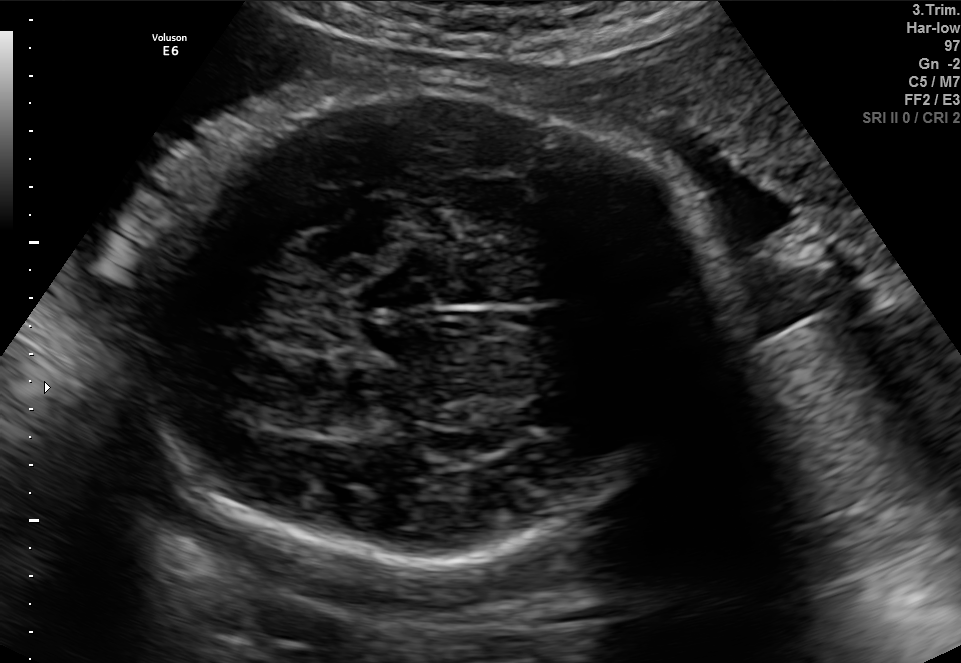
In this fetal brain, trans-thalamic plane, give bounding boxes for the head outline, cavum septum pellucidum (CSP), and lateral ventricle (LV), where visible.

Head: [118,88,723,565]